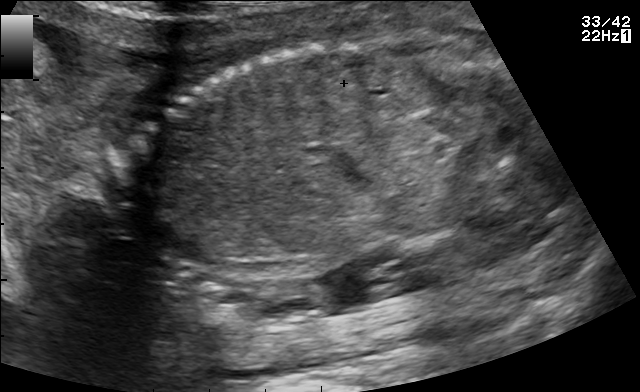
Which standard ultrasound plane is shown: fetal abdomen, fetal brain, fetal femur, fetal thorax, maternal cervix, or other? If it's fetal brain and one of the three standard brain planes (trans-thalamic, trans-cerebellum, trans-ventricular), name which.

Other